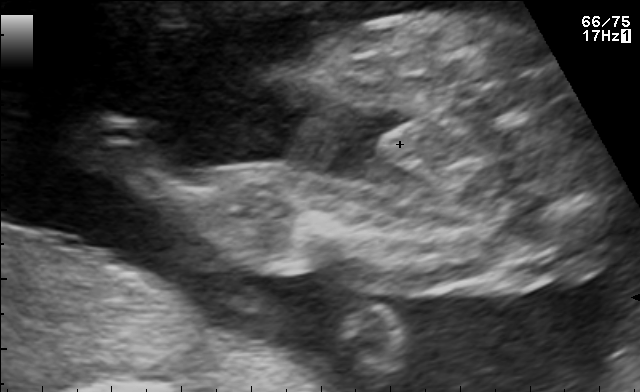
Classify this ultrasound image as one of these — fetal abdomen, fetal brain, fetal femur, fetal thorax, maternal cervix, or other. If it's fetal brain and one of the three standard brain planes (trans-thalamic, trans-cerebellum, trans-ventricular), name which.

Other